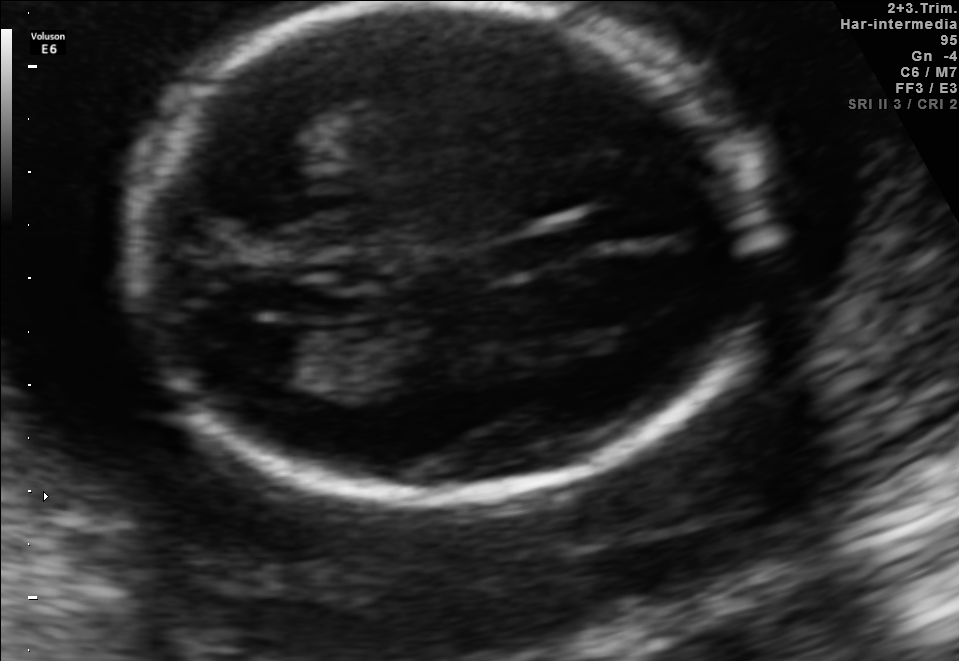
Fetal brain, trans-ventricular plane. Give [x1,y1,x2,y2] bounding boxes for each visible structure among: fetal head, CSP, LV.

Head: [109,4,788,507]
Lateral ventricle: [222,319,311,380]